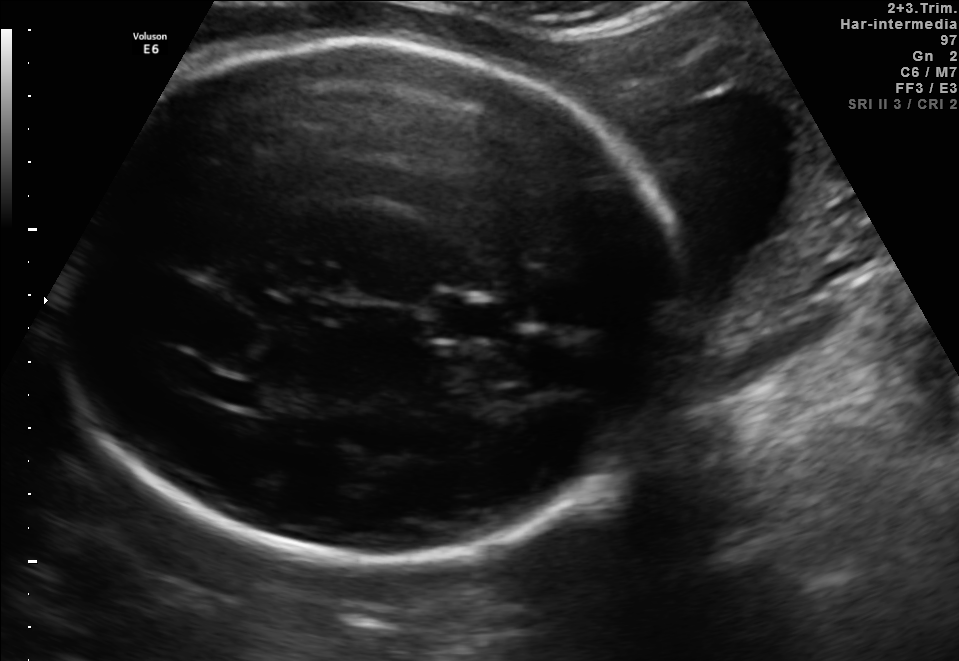
Fetal brain, trans-thalamic plane. Locate the fetal head.

Head: [48,42,695,557]